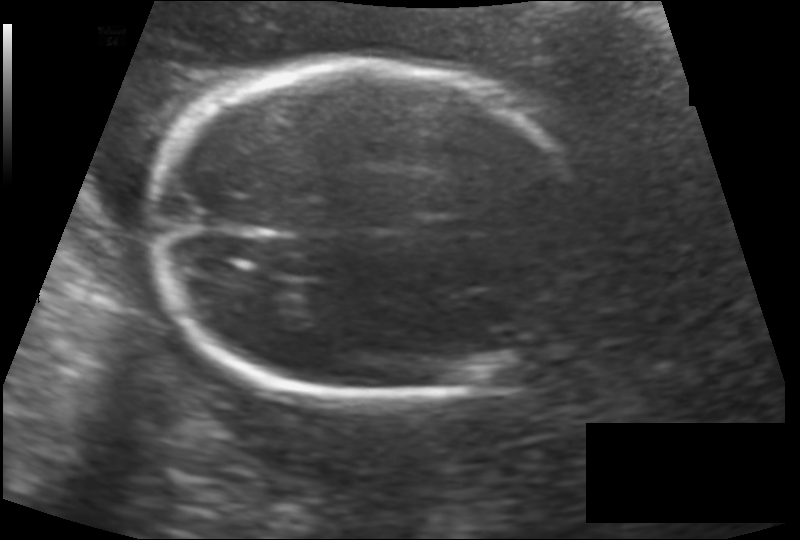
In this fetal head ultrasound, give the bounding box of the fetal head. Image width: 117.4 mm.

[150,63,586,400]